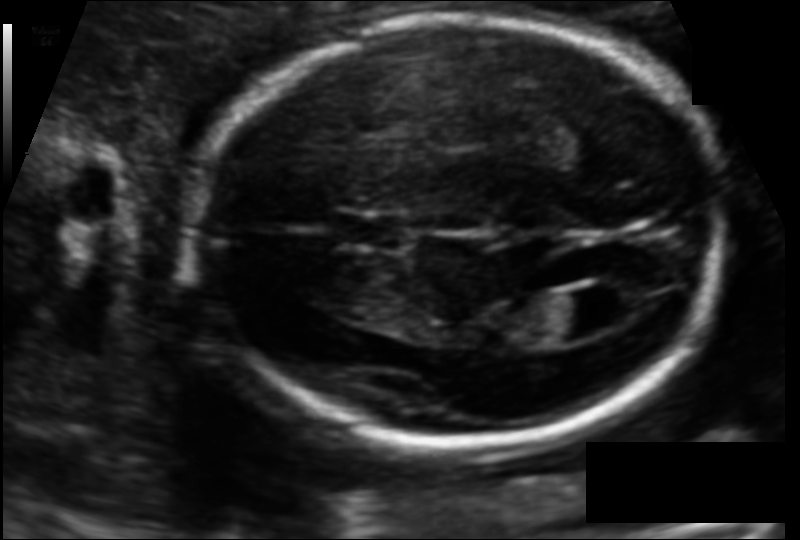
Fetal head ultrasound. Image width: 90.0 mm. Locate the fetal head and, if visible, the cavum septum pellucidum (CSP) and lateral ventricle (LV). Give bounding boxes as [x1,y1,x2,y2].

Head: [195,16,718,446]
CSP: [335,211,404,250]
Lateral ventricle: [543,281,630,345]